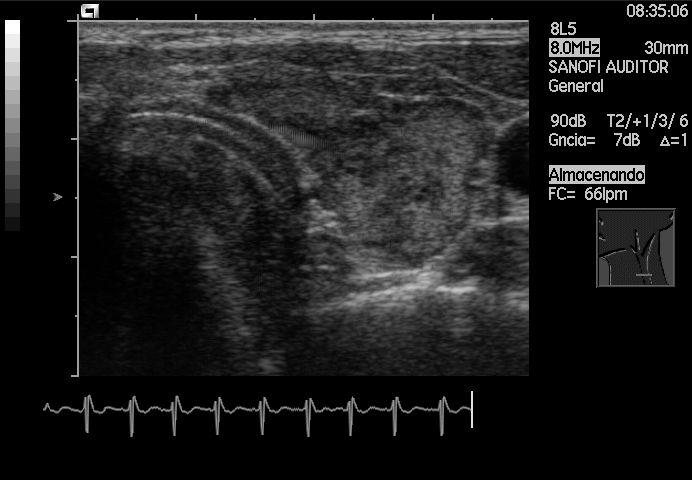
This is a 2D ultrasound frame. Does it show fetal abdomen, fetal brain, fetal femur, fetal thorax, maternal cervix, or other? If it's fetal brain and one of the three standard brain planes (trans-thalamic, trans-cerebellum, trans-ventricular), name which.

Other